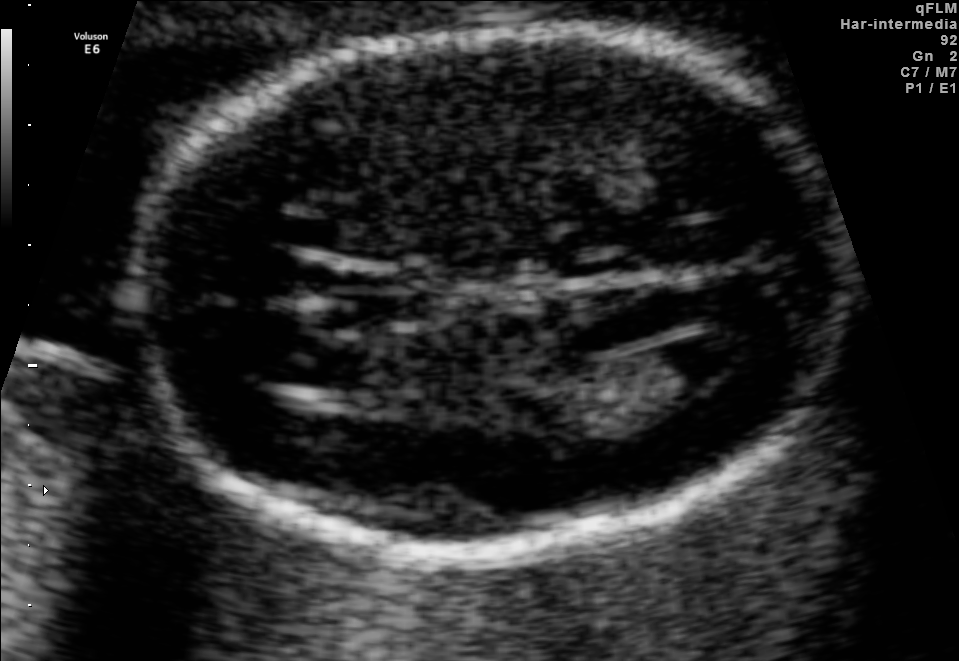
Fetal brain, trans-ventricular plane. Locate the fetal head.

Head: [131,22,840,559]